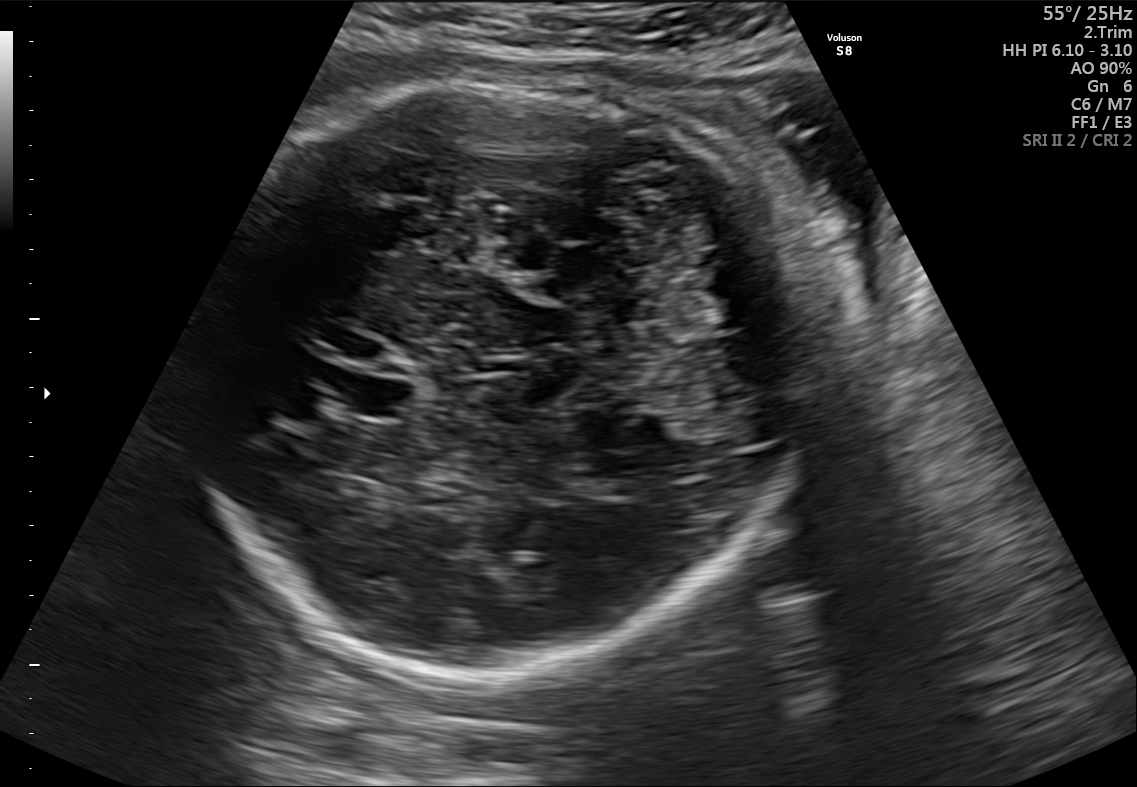
Fetal brain, trans-cerebellum plane. Locate the fetal head and, if visible, the cavum septum pellucidum (CSP) and lateral ventricle (LV). Give bounding boxes as [x1,y1,x2,y2].

Head: [204,74,796,670]